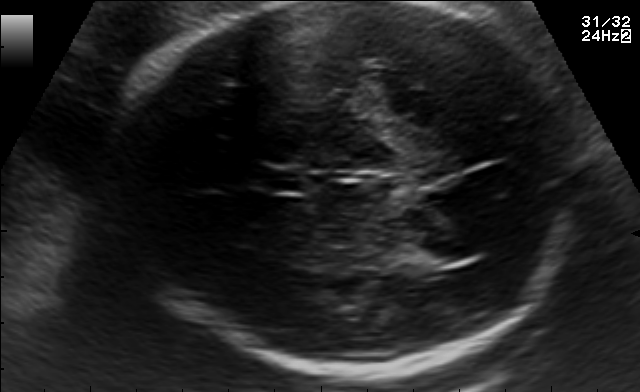
Fetal brain, trans-thalamic plane. Where is the fetal head?

Head bounding box: [118,2,593,375]